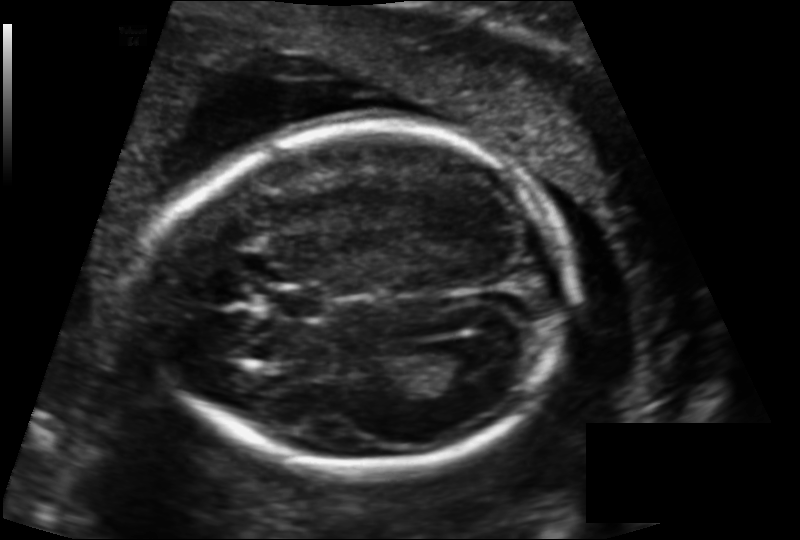
Measure the fetal head circumference shown in this ultrasound image. Image width: 109.5 mm.

Head circumference: 168.4 mm.